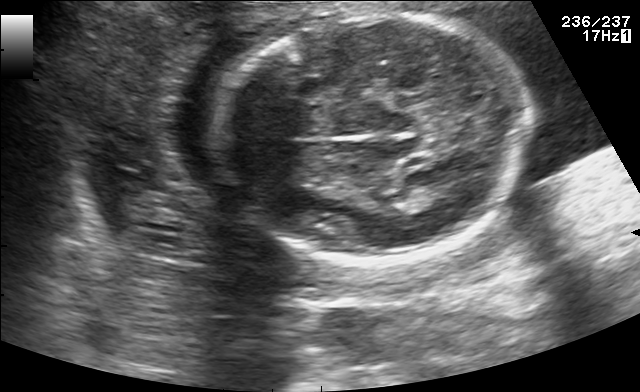
In this fetal brain, trans-thalamic plane, give the bounding box of the fetal head.

[214,10,532,263]